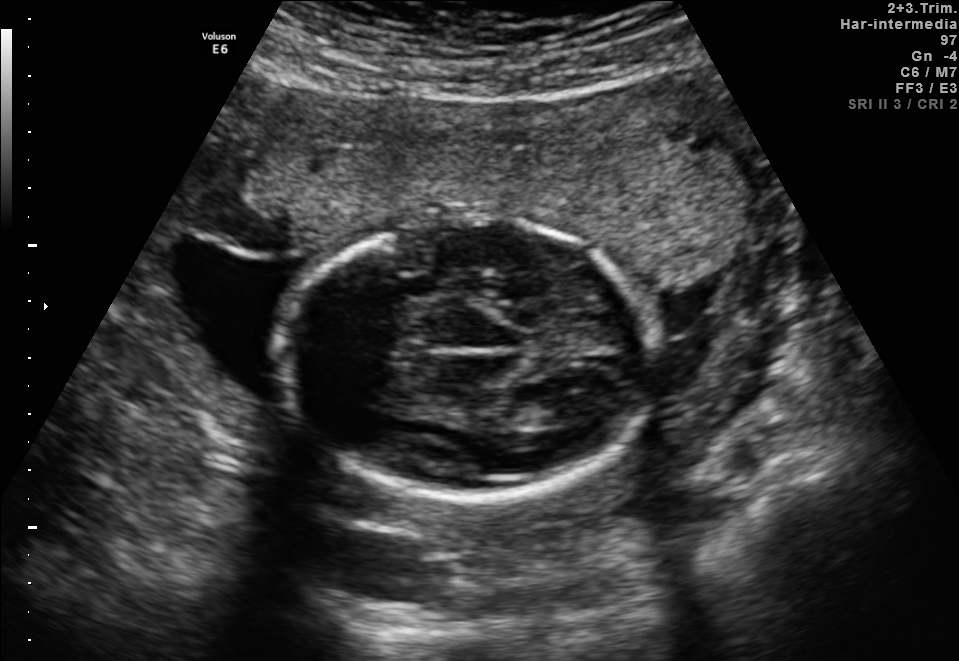
Fetal brain, trans-thalamic plane. Give [x1,y1,x2,y2] bounding boxes for each visible structure among: fetal head, CSP, LV.

Head: [274,216,657,499]
Lateral ventricle: [533,389,595,430]